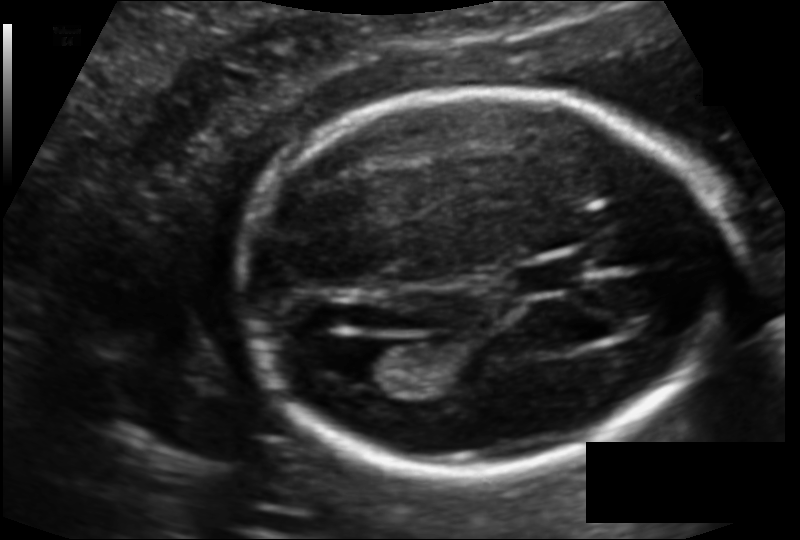
In this fetal head ultrasound, give bounding boxes for the head outline, cavum septum pellucidum (CSP), and lateral ventricle (LV), where visible. Image width: 96.9 mm.

Head: [237,89,722,475]
CSP: [511,249,591,301]
Lateral ventricle: [334,339,411,387]